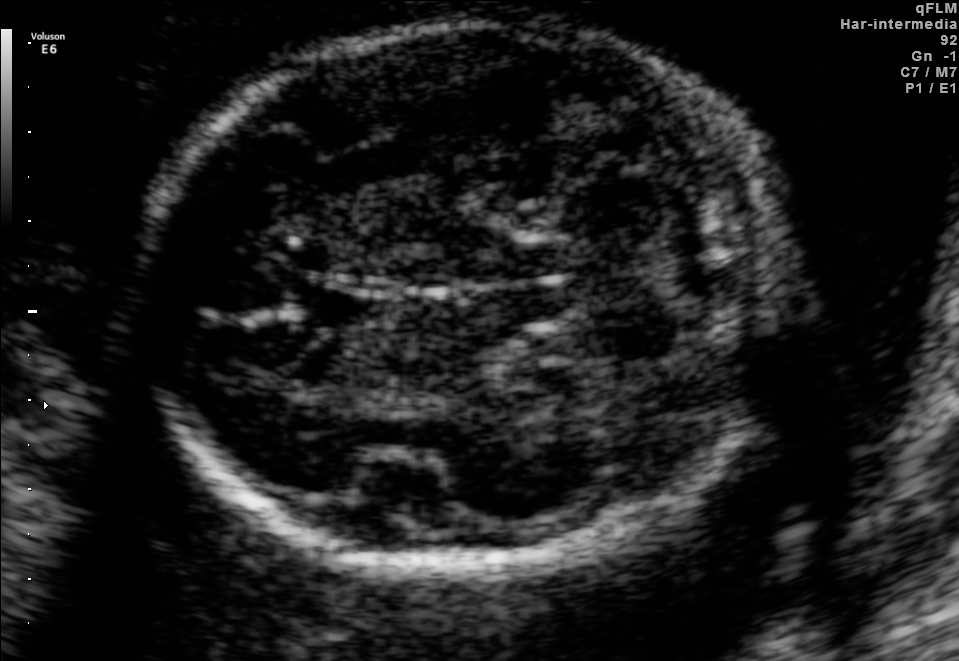
Fetal brain, trans-cerebellum plane. Where is the fetal head?

Head bounding box: [145,28,776,567]